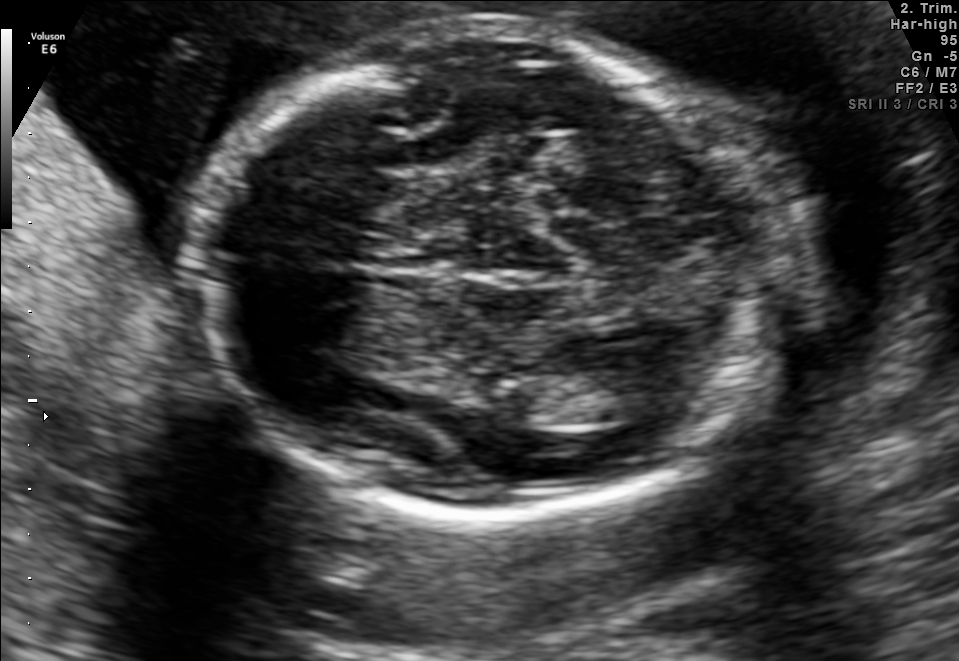
Fetal brain, trans-thalamic plane. Where is the lateral ventricle?

Lateral ventricle bounding box: [559,363,678,431]